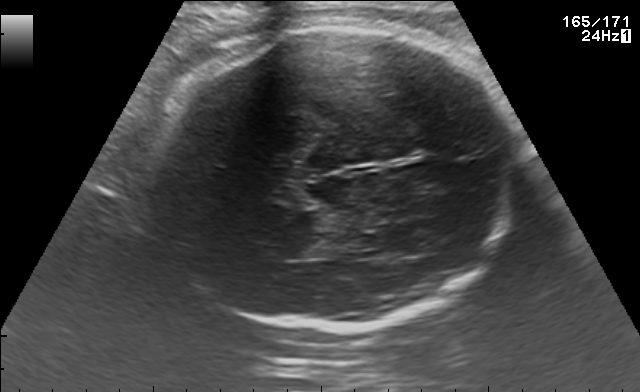
Identify the standard plane in this ultrasound image: fetal abdomen, fetal brain, fetal femur, fetal thorax, maternal cervix, or other. If it's fetal brain and one of the three standard brain planes (trans-thalamic, trans-cerebellum, trans-ventricular), name which.

Fetal brain (trans-thalamic plane)